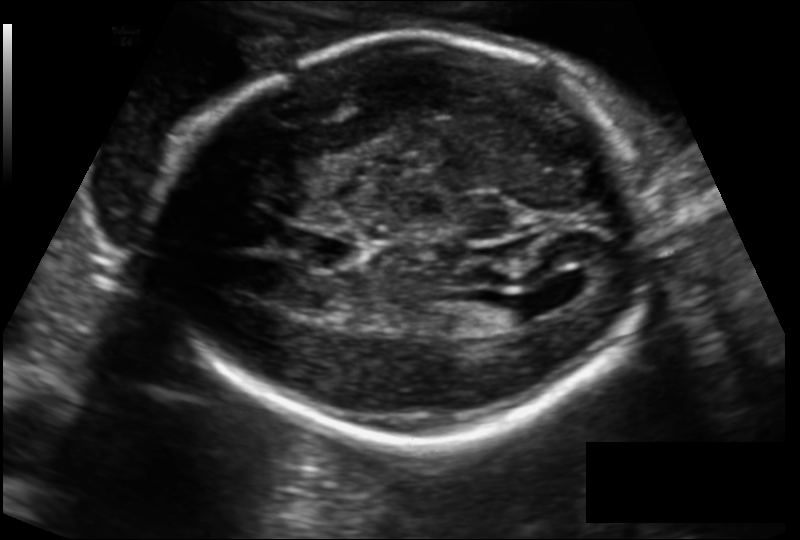
From this fetal ultrasound, estimate the head circumference (image width 119.5 mm).

Head circumference: 216.8 mm.